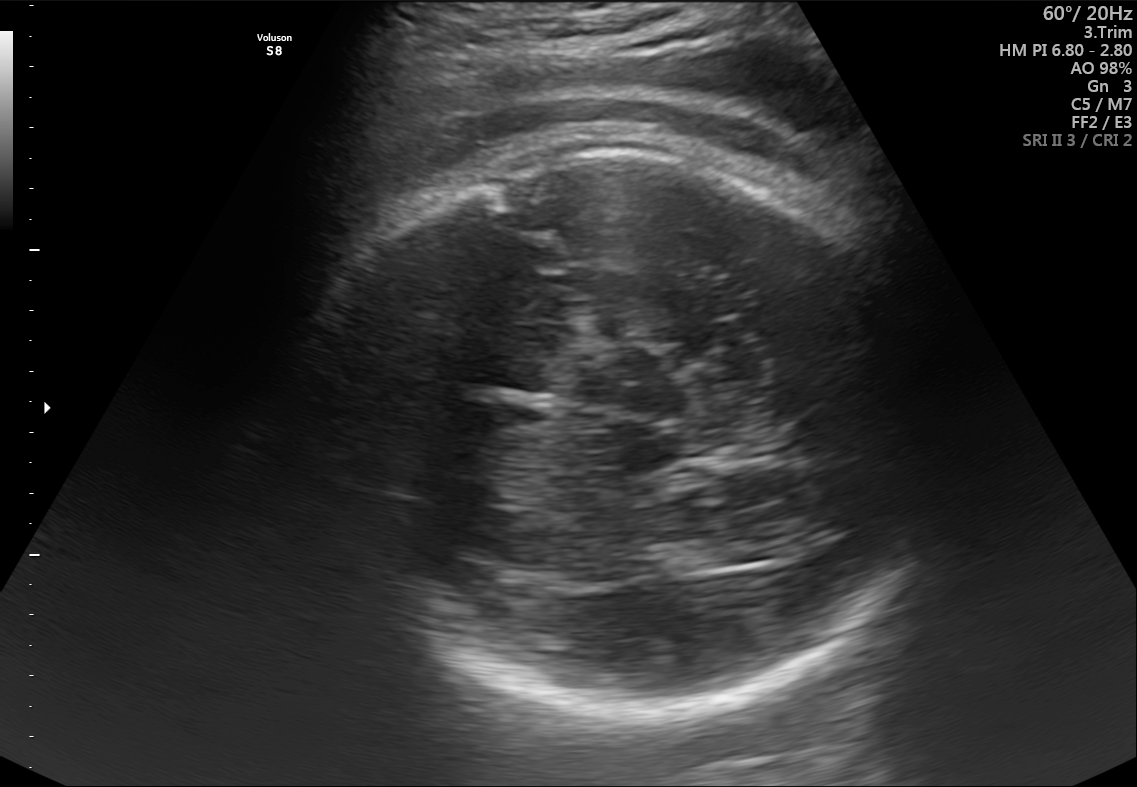
Fetal brain, trans-thalamic plane. Give [x1,y1,x2,y2] bounding boxes for each visible structure among: fetal head, CSP, LV.

Head: [293,140,963,725]